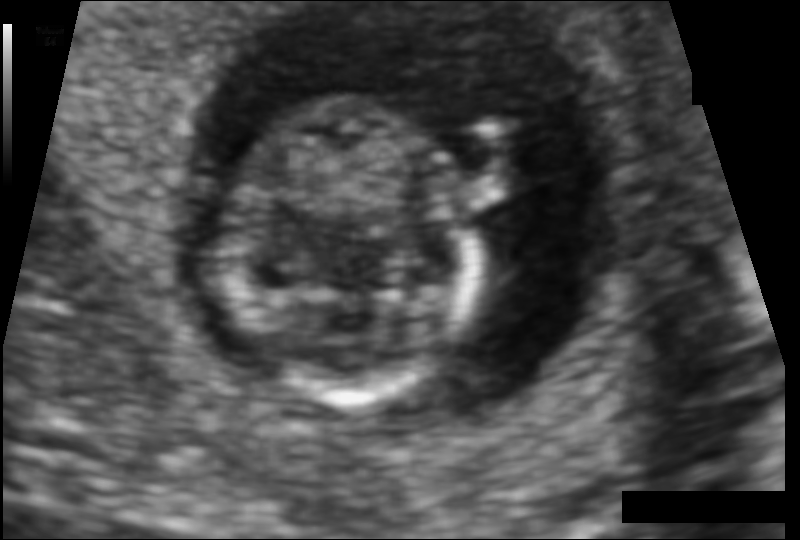
In this fetal head ultrasound, give the bounding box of the fetal head. Image width: 63.9 mm.

[221,98,475,401]